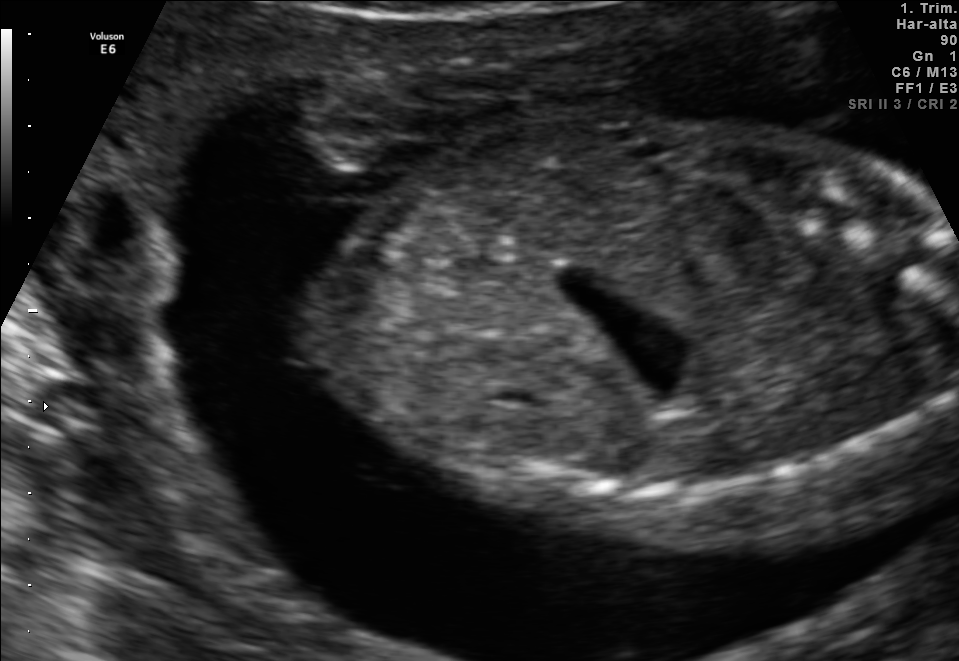
This is a 2D ultrasound frame. Does it show fetal abdomen, fetal brain, fetal femur, fetal thorax, maternal cervix, or other? If it's fetal brain and one of the three standard brain planes (trans-thalamic, trans-cerebellum, trans-ventricular), name which.

Other